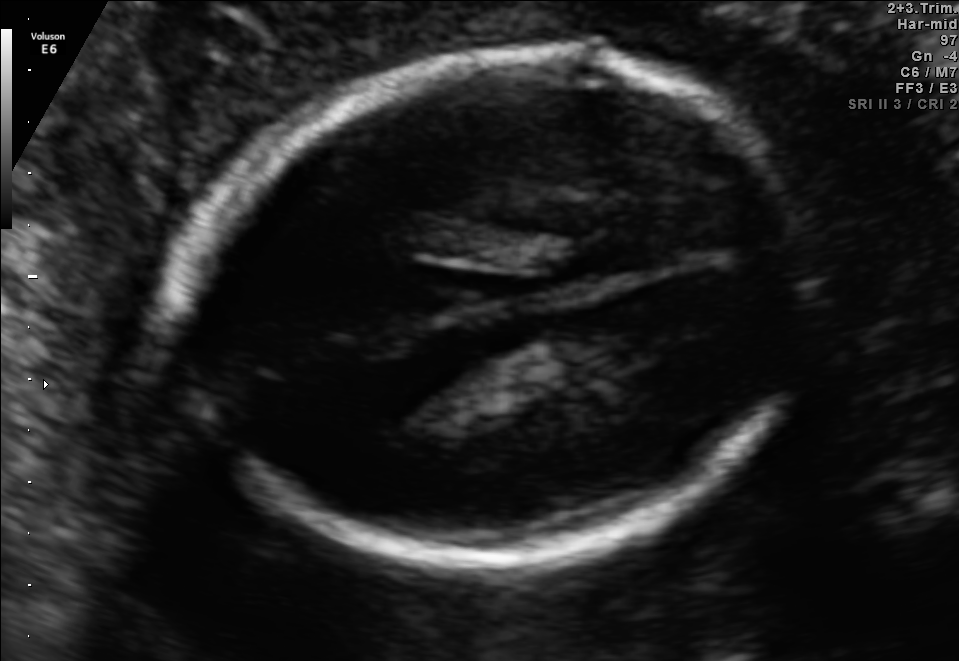
Fetal brain, trans-thalamic plane. Give [x1,y1,x2,y2] bounding boxes for each visible structure among: fetal head, CSP, LV.

Head: [183,48,814,567]